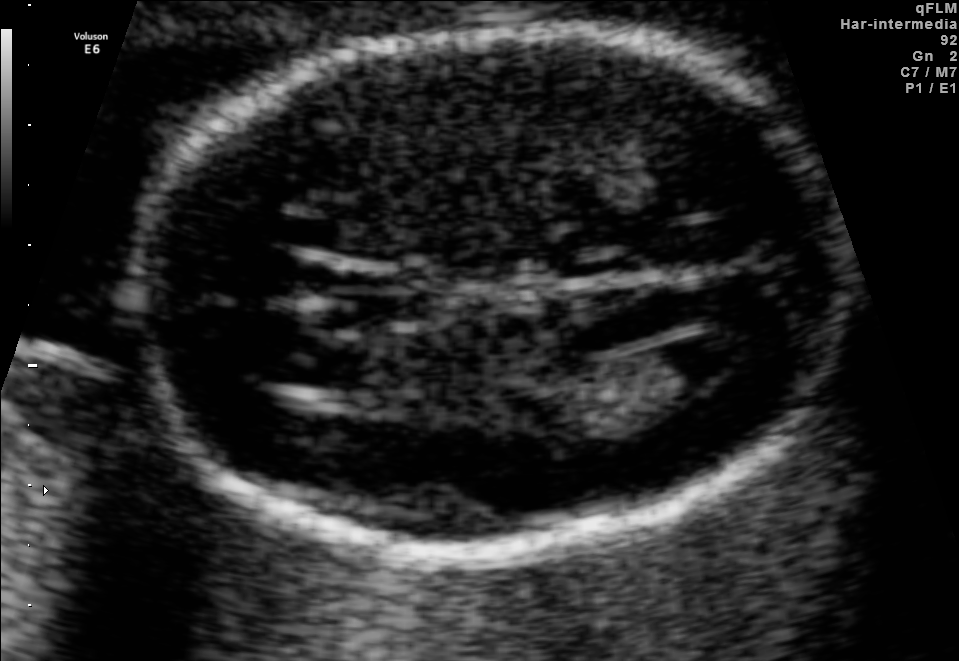
In this fetal brain, trans-ventricular plane, give the bounding box of the lateral ventricle.

[643,323,755,406]